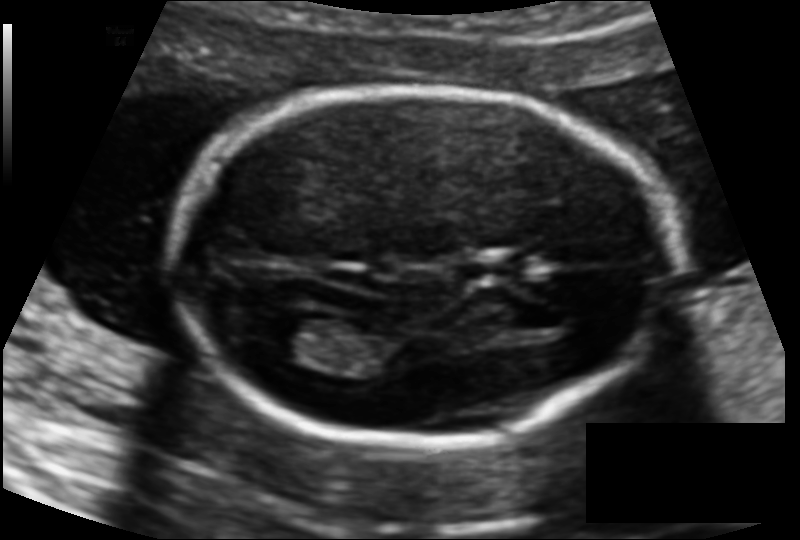
Fetal head ultrasound. Image width: 91.5 mm. Locate the lateral ventricle.

Lateral ventricle: [257,312,334,366]